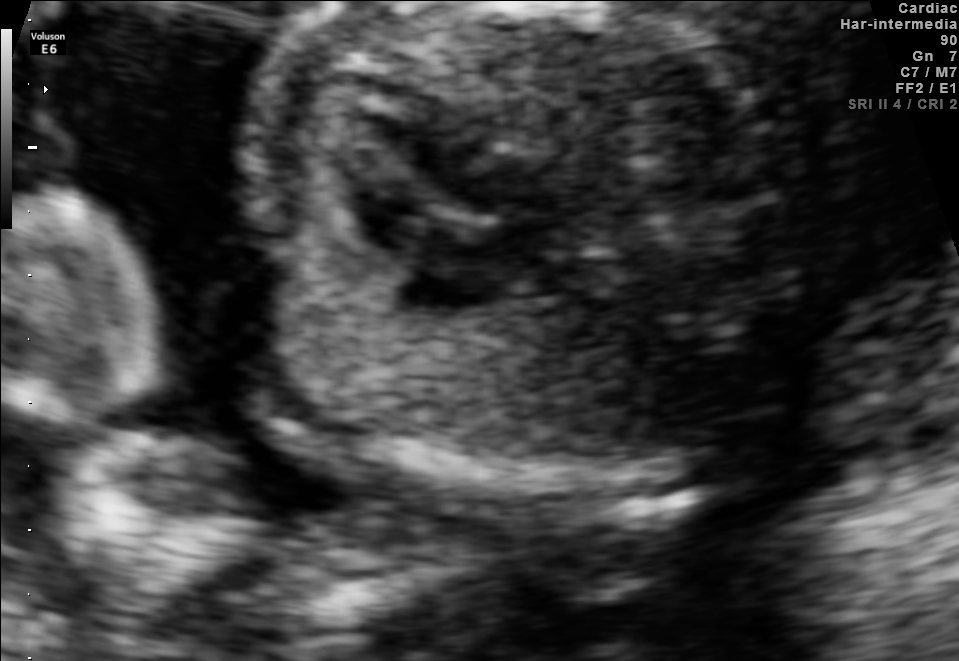
This is a 2D ultrasound frame. Does it show fetal abdomen, fetal brain, fetal femur, fetal thorax, maternal cervix, or other? If it's fetal brain and one of the three standard brain planes (trans-thalamic, trans-cerebellum, trans-ventricular), name which.

Fetal thorax